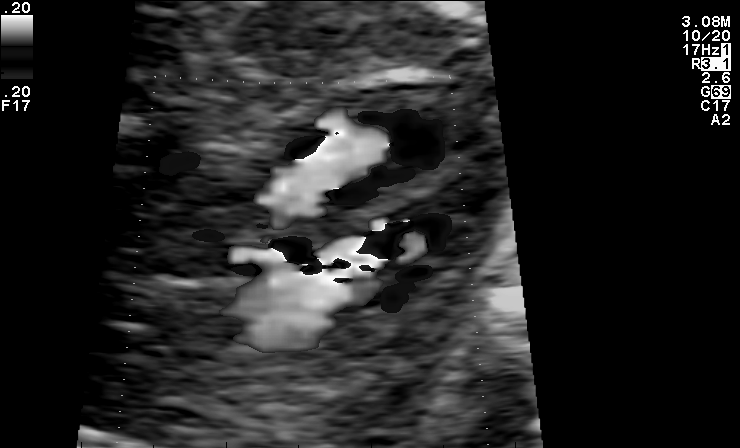
Which standard ultrasound plane is shown: fetal abdomen, fetal brain, fetal femur, fetal thorax, maternal cervix, or other? If it's fetal brain and one of the three standard brain planes (trans-thalamic, trans-cerebellum, trans-ventricular), name which.

Other